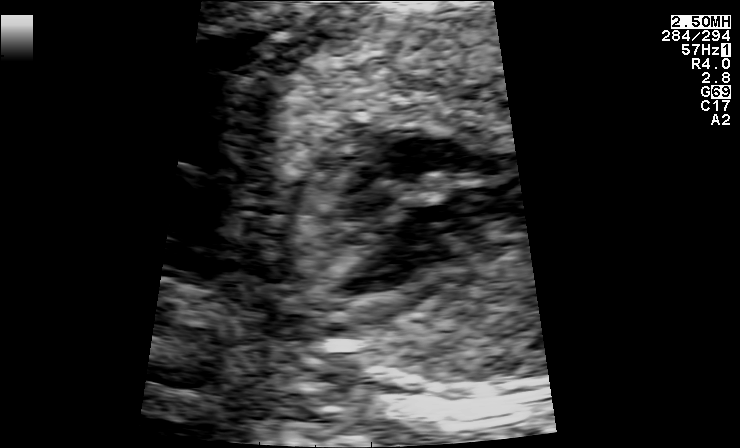
Which standard ultrasound plane is shown: fetal abdomen, fetal brain, fetal femur, fetal thorax, maternal cervix, or other? If it's fetal brain and one of the three standard brain planes (trans-thalamic, trans-cerebellum, trans-ventricular), name which.

Other